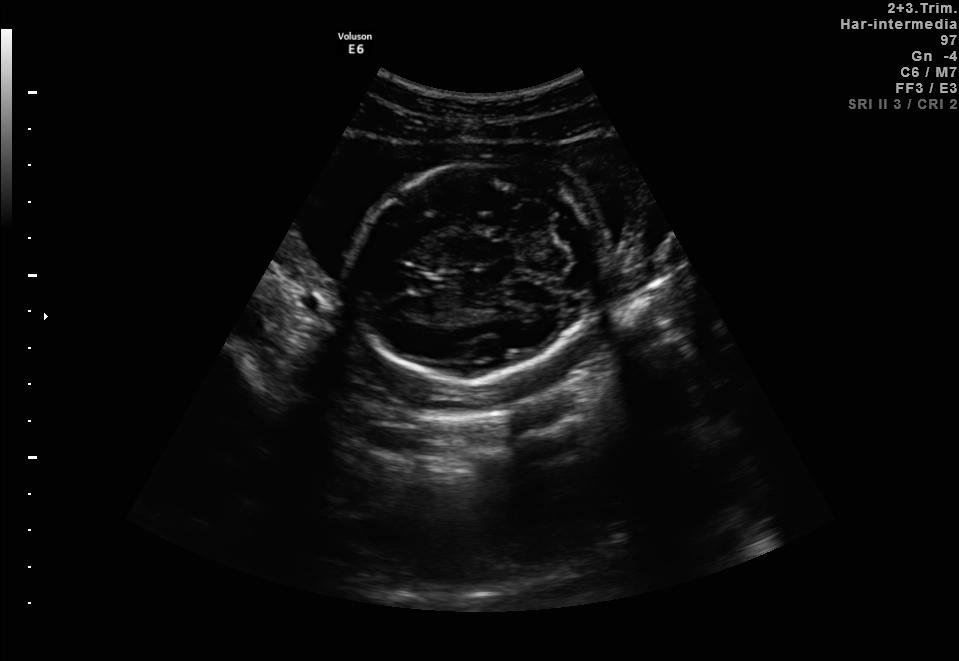
Fetal brain, trans-cerebellum plane. Give [x1,y1,x2,y2] bounding boxes for each visible structure among: fetal head, CSP, LV.

Head: [349,163,602,382]